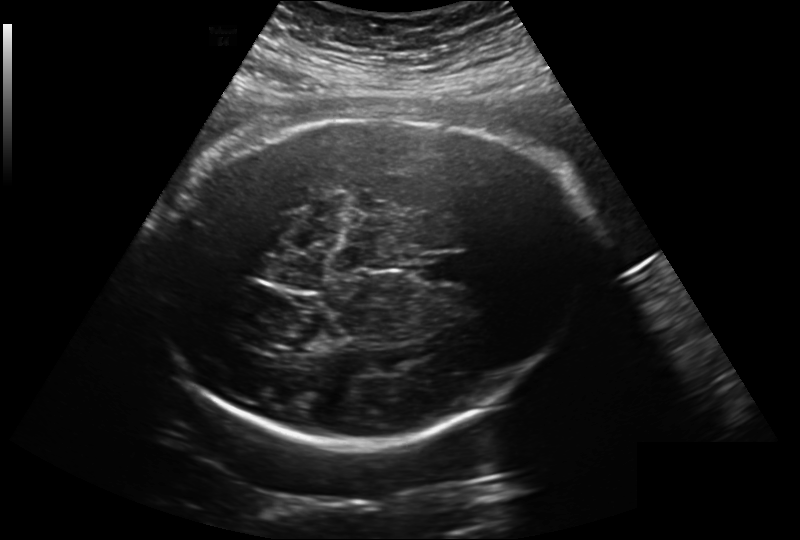
Measure the fetal head circumference shown in this ultrasound image. Image width: 208.0 mm.

Head circumference: 323.3 mm.